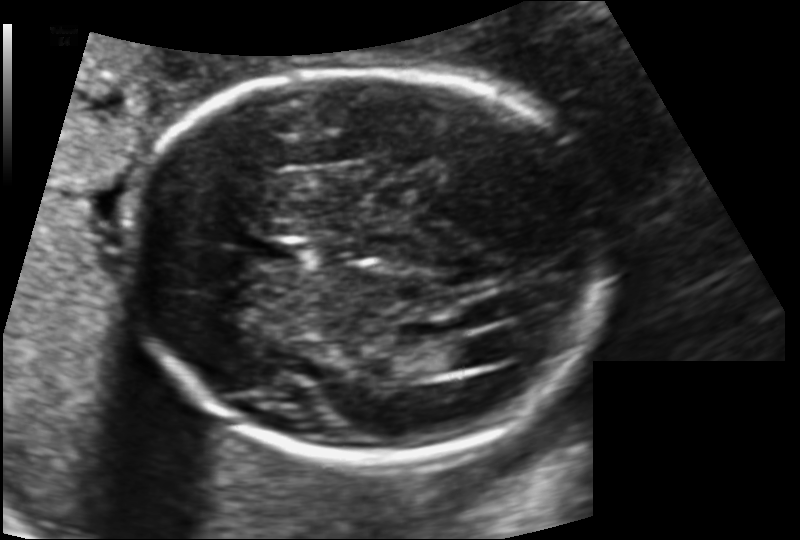
In this fetal head ultrasound, give the bounding box of the lateral ventricle. Image width: 107.8 mm.

[437,335,492,372]